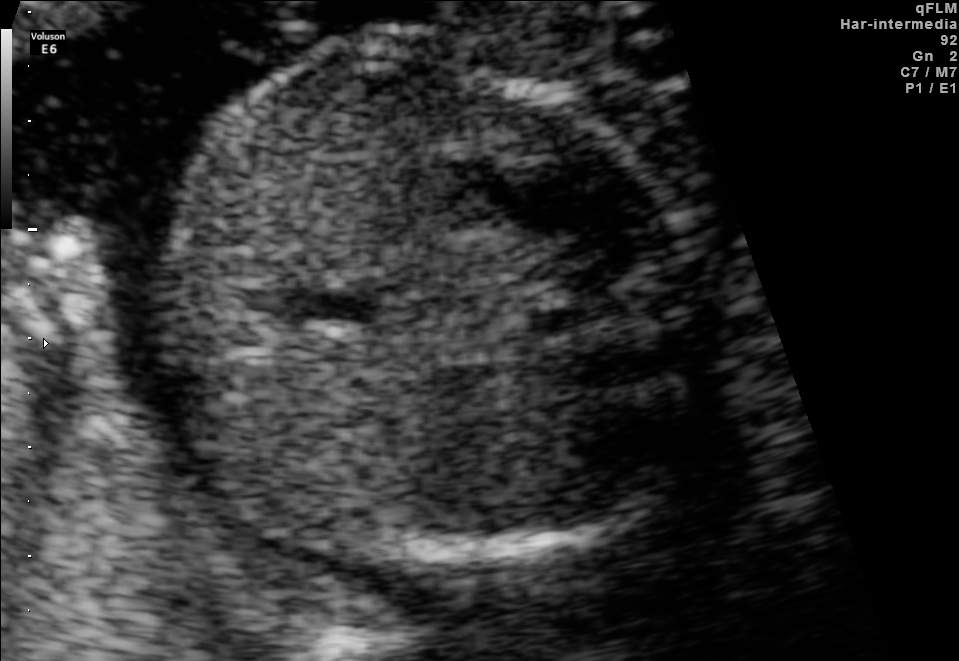
Classify this ultrasound image as one of these — fetal abdomen, fetal brain, fetal femur, fetal thorax, maternal cervix, or other. If it's fetal brain and one of the three standard brain planes (trans-thalamic, trans-cerebellum, trans-ventricular), name which.

Fetal abdomen